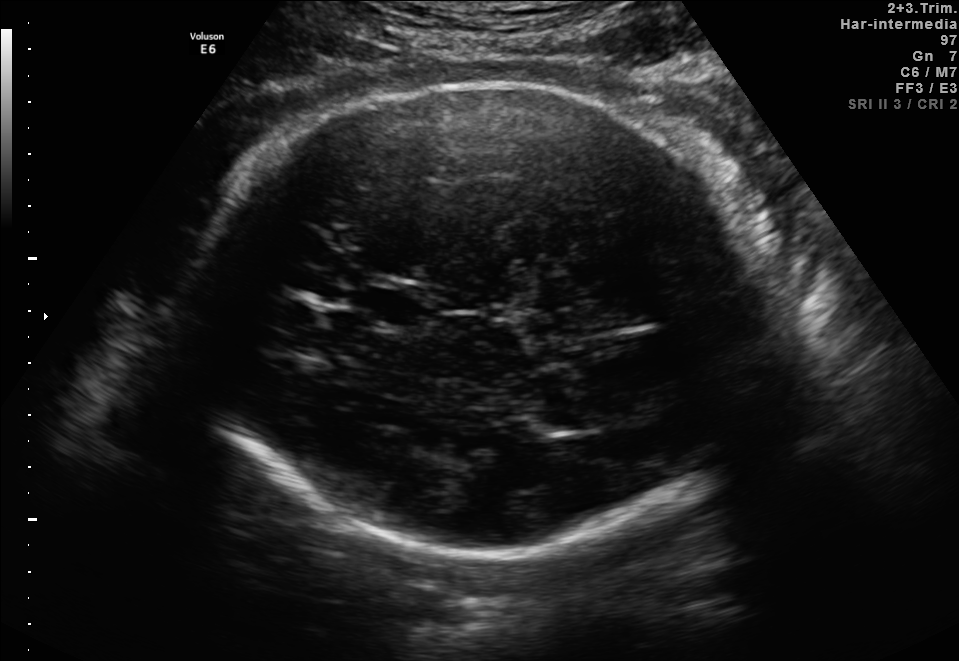
Classify this ultrasound image as one of these — fetal abdomen, fetal brain, fetal femur, fetal thorax, maternal cervix, or other. If it's fetal brain and one of the three standard brain planes (trans-thalamic, trans-cerebellum, trans-ventricular), name which.

Fetal brain (trans-thalamic plane)